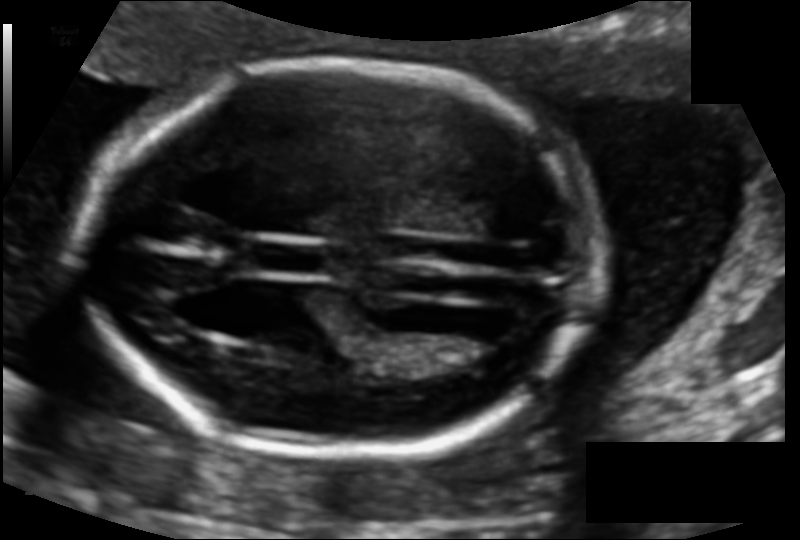
What is the fetal head circumference? Image width is 88.3 mm.

164.1 mm